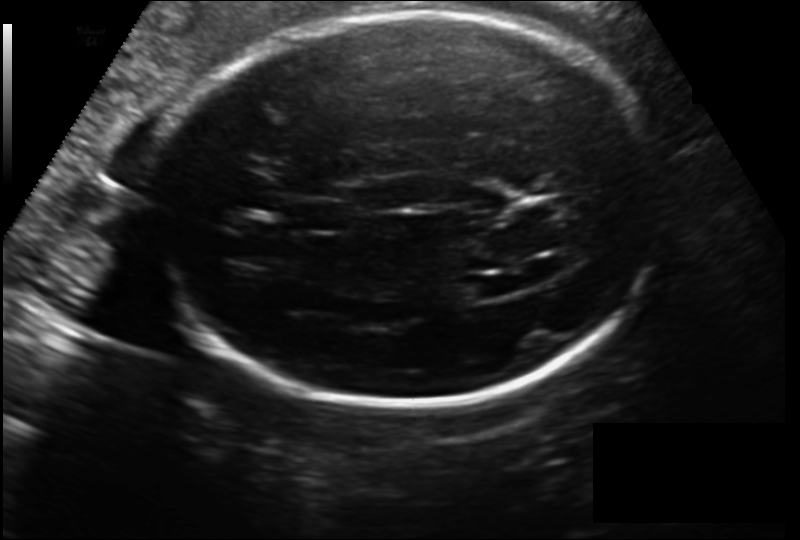
In this fetal head ultrasound, give bounding boxes for the head outline, cavum septum pellucidum (CSP), and lateral ventricle (LV), where visible. Image width: 149.1 mm.

Head: [148,14,662,405]
CSP: [291,198,351,235]
Lateral ventricle: [447,274,501,305]